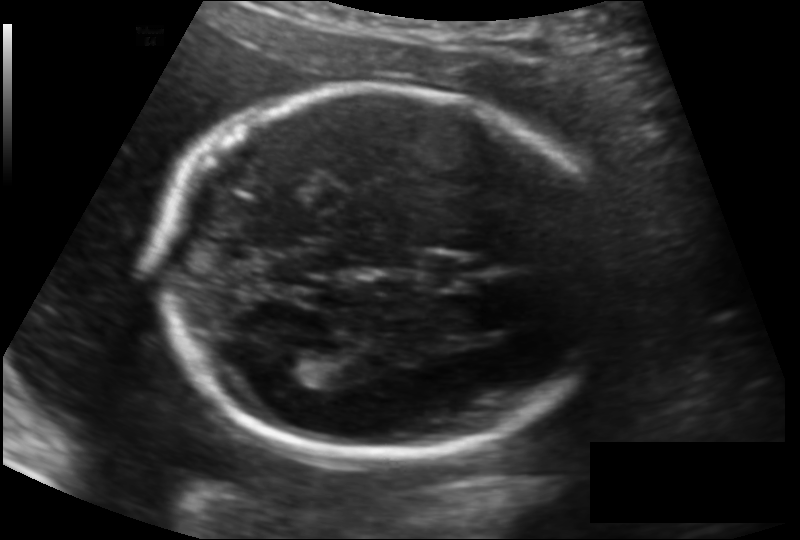
In this fetal head ultrasound, give the bounding box of the cavum septum pellucidum. Image width: 107.5 mm.

[412,251,474,292]